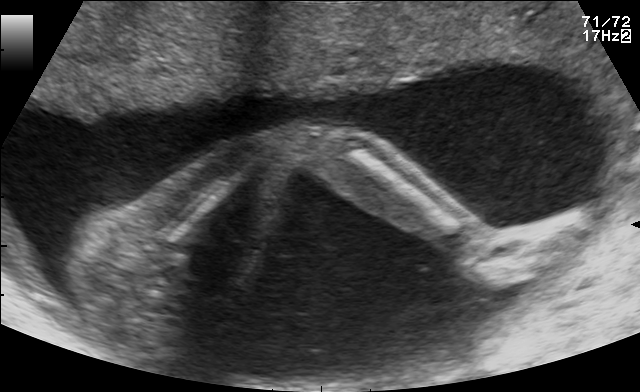
Identify the standard plane in this ultrasound image: fetal abdomen, fetal brain, fetal femur, fetal thorax, maternal cervix, or other. If it's fetal brain and one of the three standard brain planes (trans-thalamic, trans-cerebellum, trans-ventricular), name which.

Other